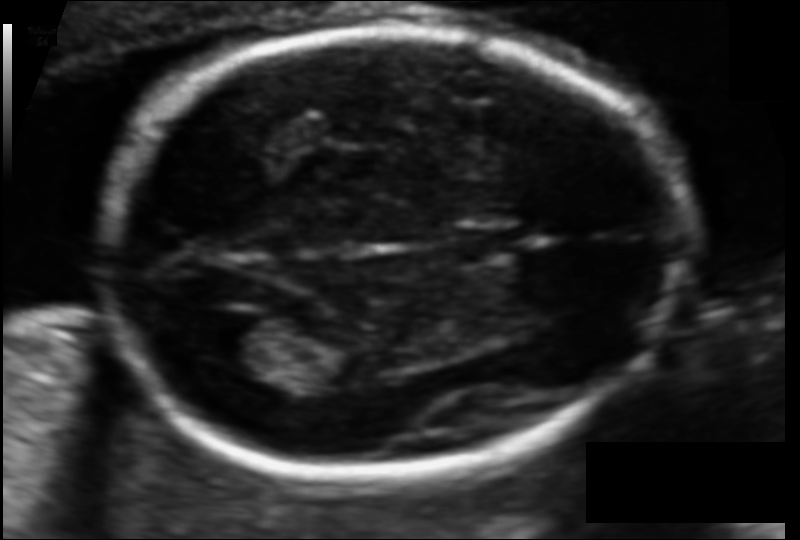
Fetal head ultrasound. Image width: 77.8 mm. Locate the fetal head.

Head: [101,29,681,479]